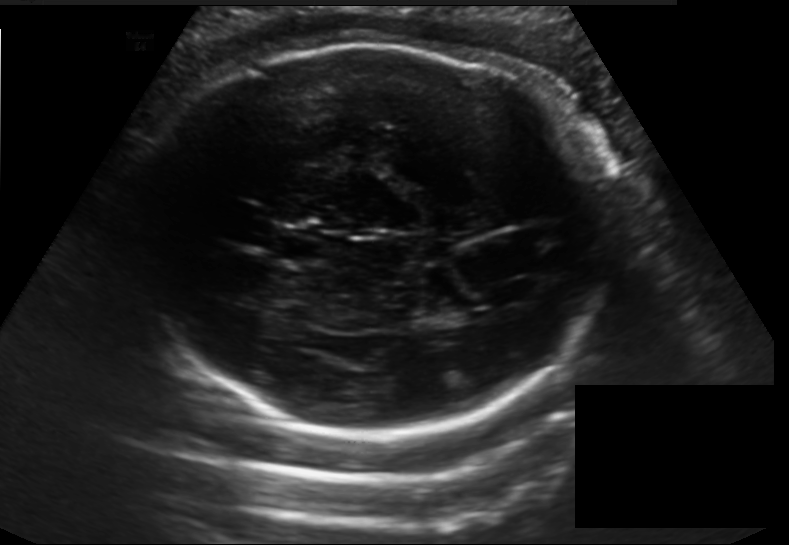
From this fetal ultrasound, estimate the head circumference (image width 156.6 mm).

Head circumference: 283.5 mm.